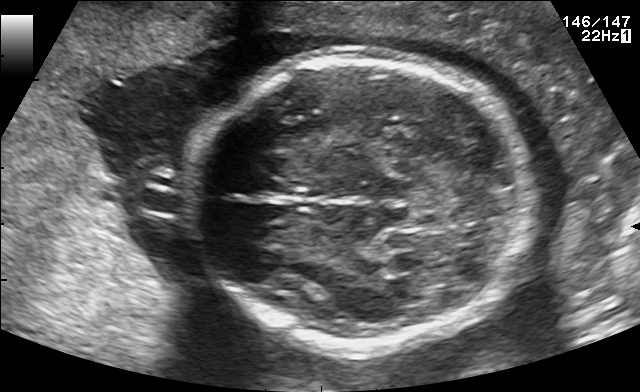
Fetal brain, trans-thalamic plane. Where is the fetal head?

Head bounding box: [184,59,533,348]